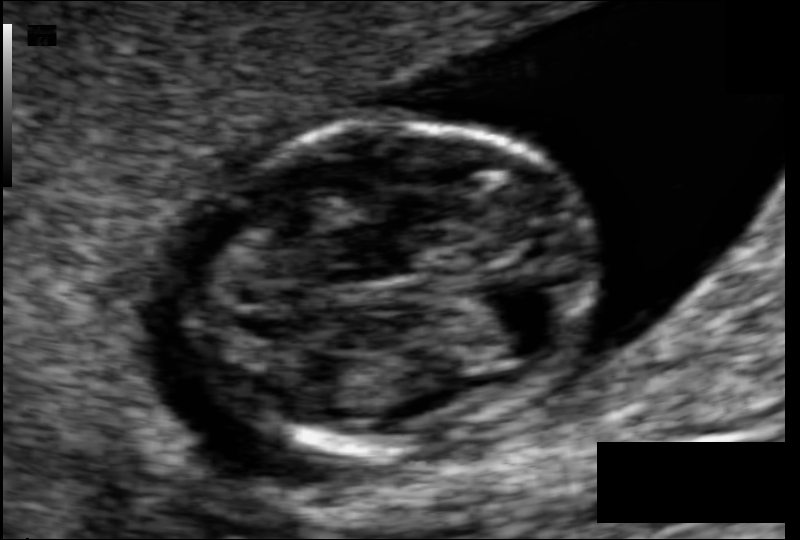
Estimate the fetal head circumference from this 2D ultrasound.

Head circumference: 76.3 mm (image width 49.9 mm).